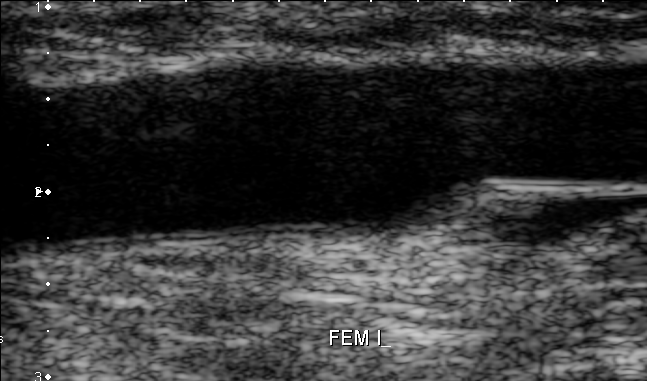
Which standard ultrasound plane is shown: fetal abdomen, fetal brain, fetal femur, fetal thorax, maternal cervix, or other? If it's fetal brain and one of the three standard brain planes (trans-thalamic, trans-cerebellum, trans-ventricular), name which.

Other